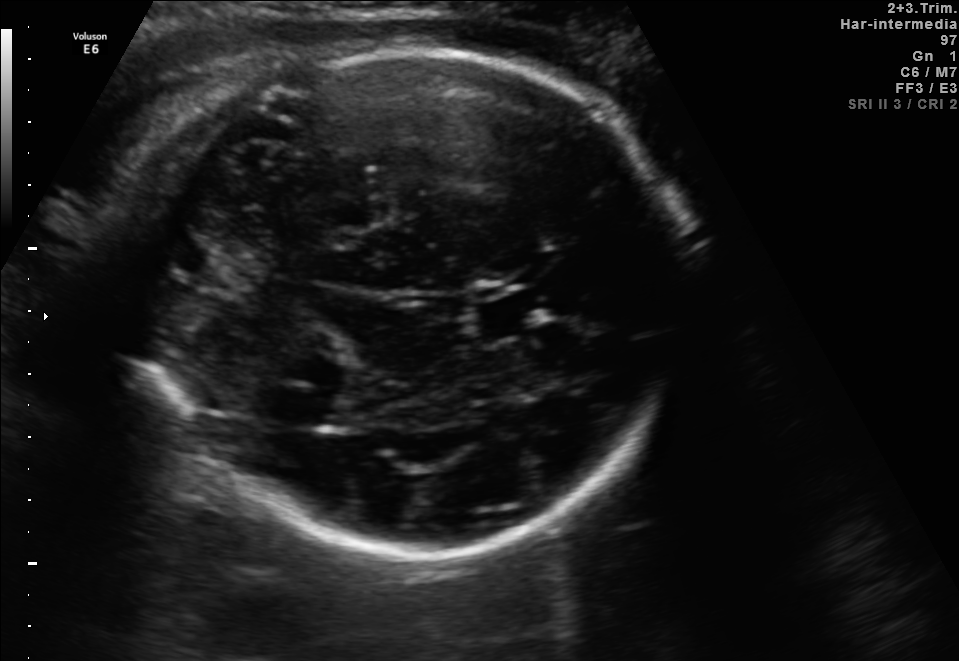
This is a 2D ultrasound frame. Does it show fetal abdomen, fetal brain, fetal femur, fetal thorax, maternal cervix, or other? If it's fetal brain and one of the three standard brain planes (trans-thalamic, trans-cerebellum, trans-ventricular), name which.

Fetal brain (trans-thalamic plane)